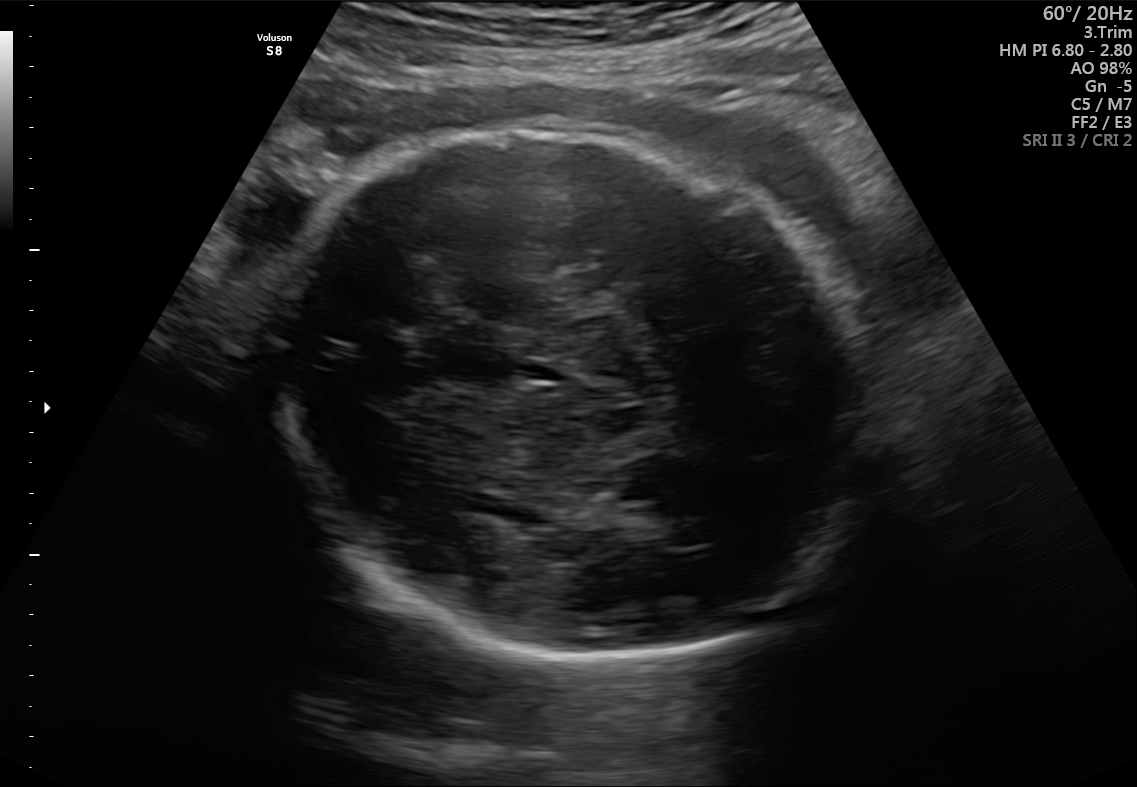
Fetal brain, trans-thalamic plane. Locate the fetal head and, if visible, the cavum septum pellucidum (CSP) and lateral ventricle (LV). Give bounding boxes as [x1,y1,x2,y2].

Head: [262,132,880,667]
CSP: [526,361,564,383]